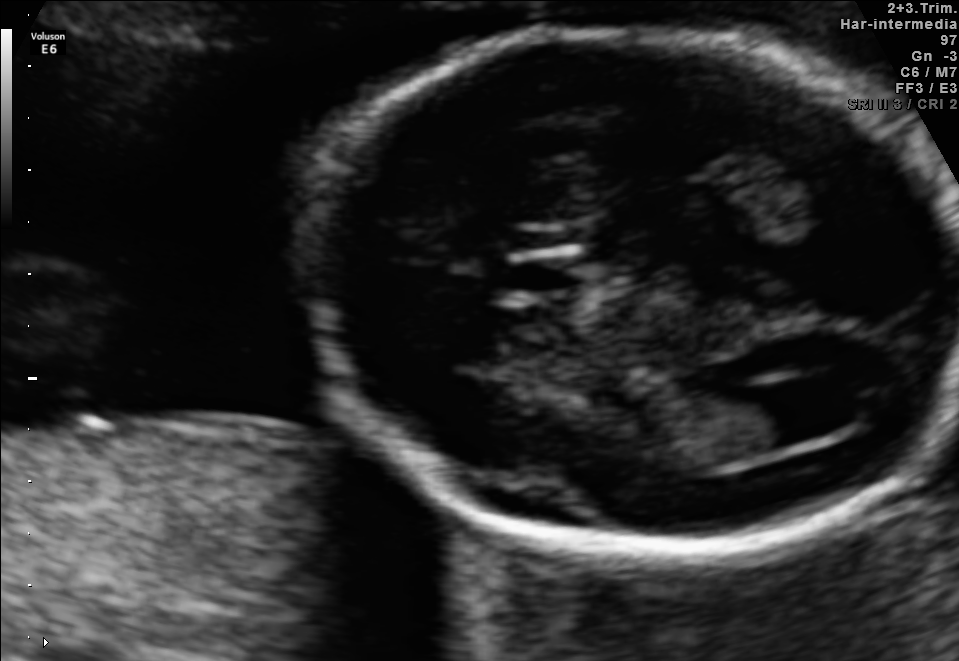
Fetal brain, trans-ventricular plane. Locate the fetal head and, if visible, the cavum septum pellucidum (CSP) and lateral ventricle (LV). Give bounding boxes as [x1,y1,x2,y2].

Head: [293,27,958,556]
CSP: [513,262,587,299]
Lateral ventricle: [749,367,854,452]